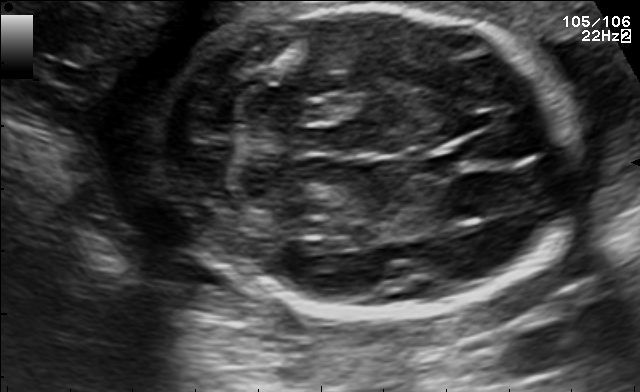
Fetal brain, trans-cerebellum plane. Locate the cavum septum pellucidum.

CSP: [415,142,476,184]